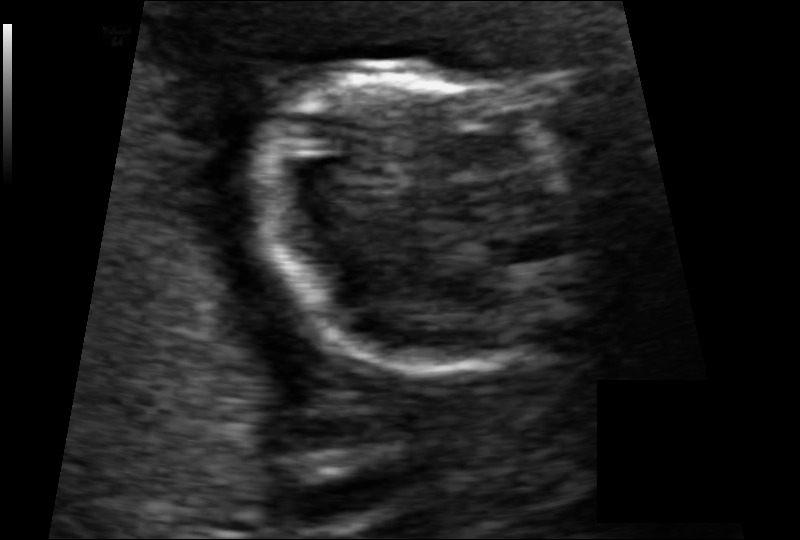
Estimate the fetal head circumference from this 2D ultrasound. Image width: 62.3 mm.

Head circumference: 80.7 mm.